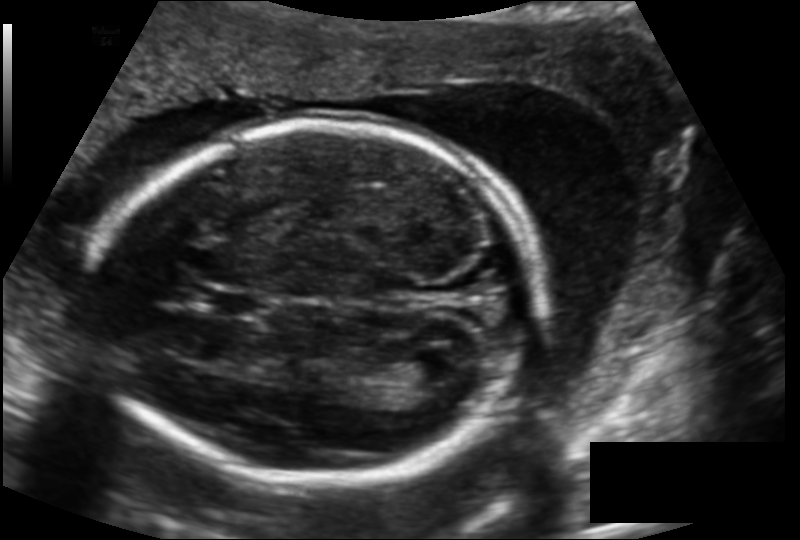
Estimate the fetal head circumference from this 2D ultrasound. Image width: 114.6 mm.

Head circumference: 184.3 mm.